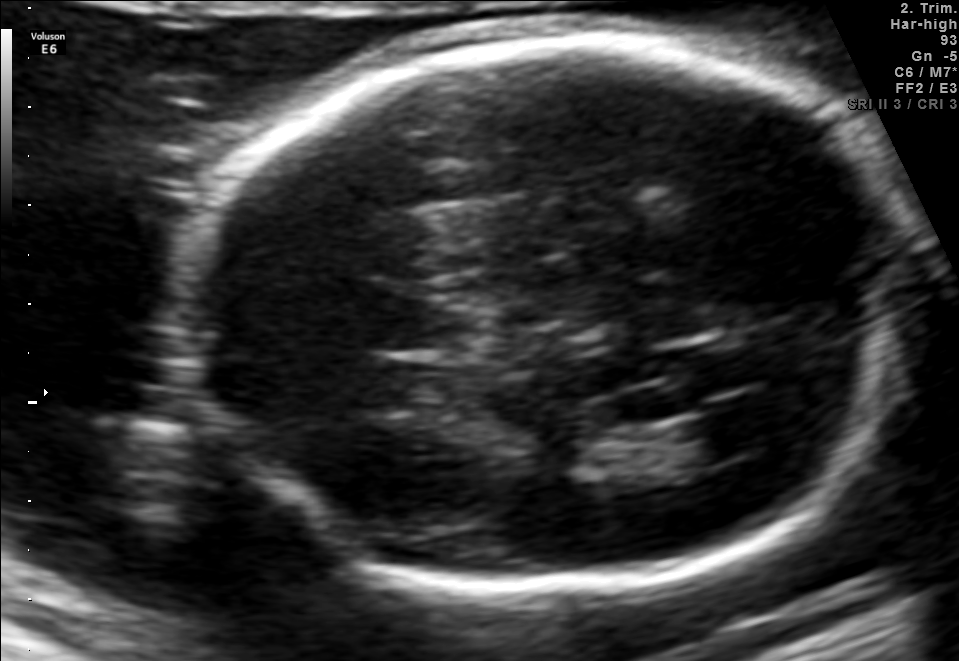
Fetal brain, trans-ventricular plane. Locate the fetal head and, if visible, the cavum septum pellucidum (CSP) and lateral ventricle (LV). Give bounding boxes as [x1,y1,x2,y2].

Head: [159,31,932,606]
CSP: [366,293,485,359]
Lateral ventricle: [670,390,788,476]